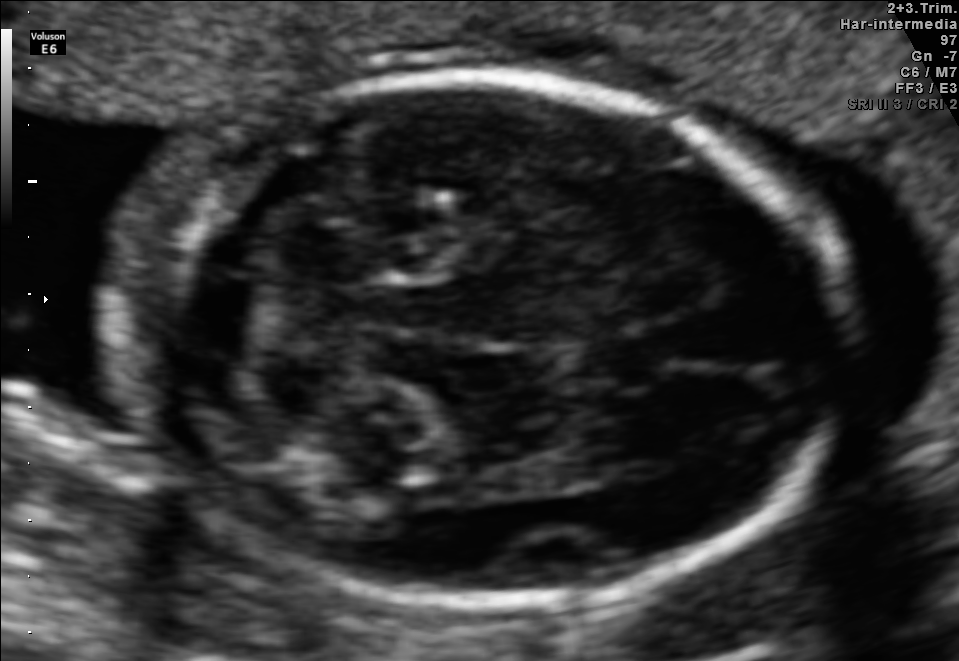
Fetal brain, trans-cerebellum plane. Locate the cavum septum pellucidum.

CSP: [573,326,665,390]